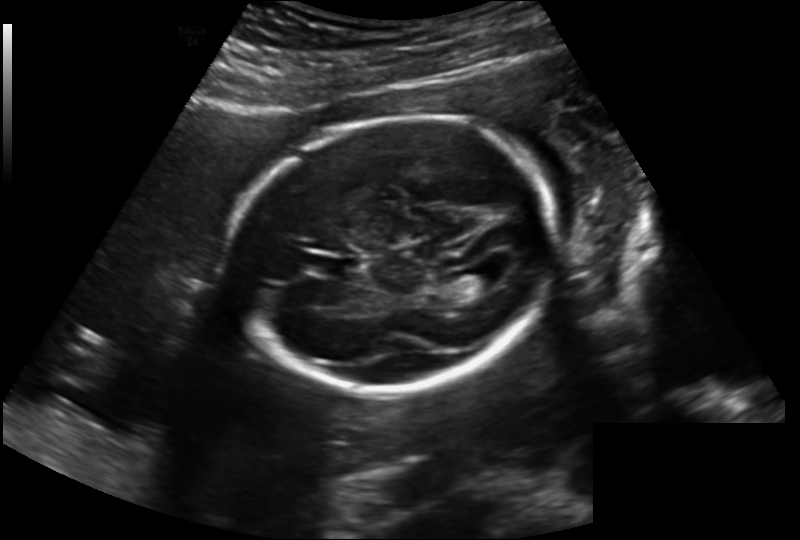
From this fetal ultrasound, estimate the head circumference (image width 161.6 mm).

Head circumference: 194.6 mm.